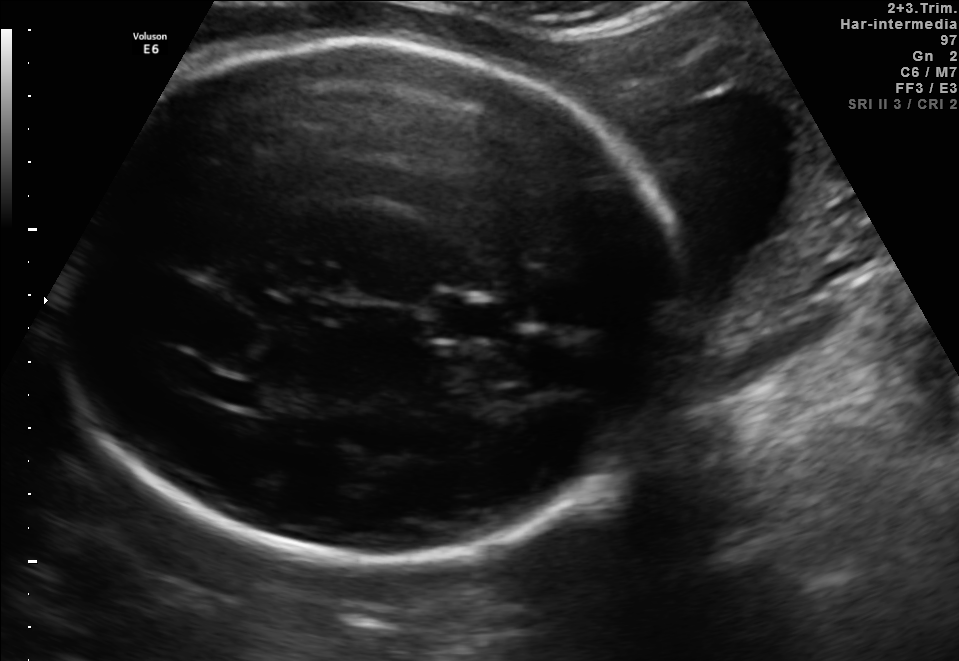
Identify the standard plane in this ultrasound image: fetal abdomen, fetal brain, fetal femur, fetal thorax, maternal cervix, or other. If it's fetal brain and one of the three standard brain planes (trans-thalamic, trans-cerebellum, trans-ventricular), name which.

Fetal brain (trans-thalamic plane)